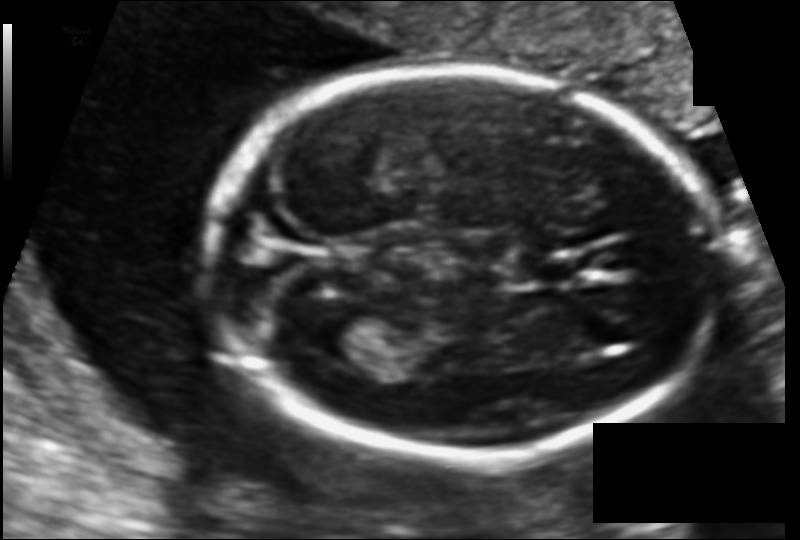
In this fetal head ultrasound, give bounding boxes for the head outline, cavum septum pellucidum (CSP), and lateral ventricle (LV), where visible. Image width: 86.7 mm.

Head: [211,67,716,457]
CSP: [519,254,582,287]
Lateral ventricle: [300,297,382,367]